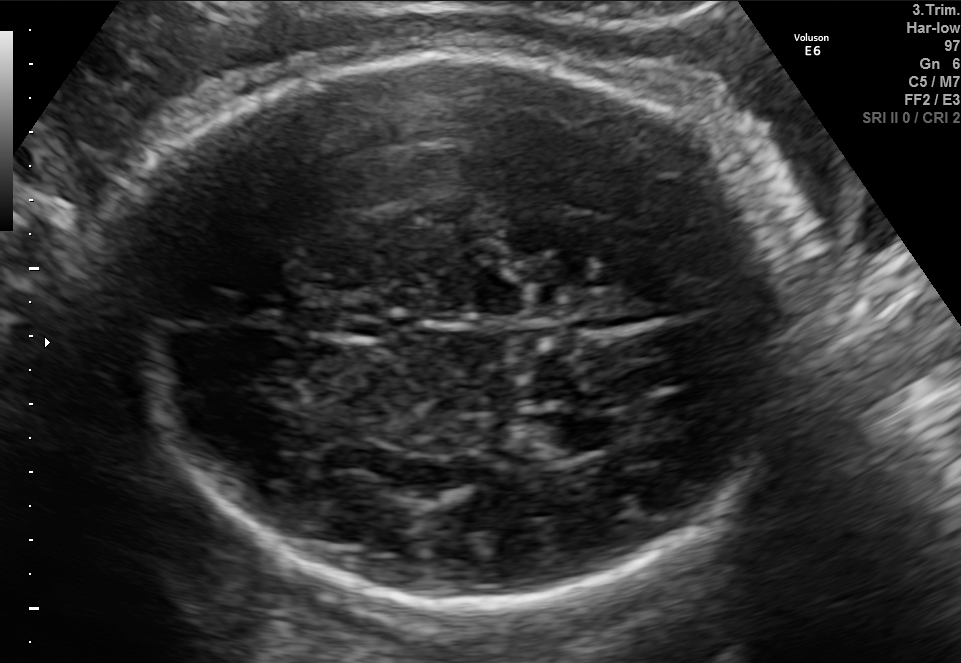
Fetal brain, trans-thalamic plane. Locate the fetal head and, if visible, the cavum septum pellucidum (CSP) and lateral ventricle (LV). Give bounding boxes as [x1,y1,x2,y2].

Head: [109,42,794,605]
Lateral ventricle: [525,397,626,465]